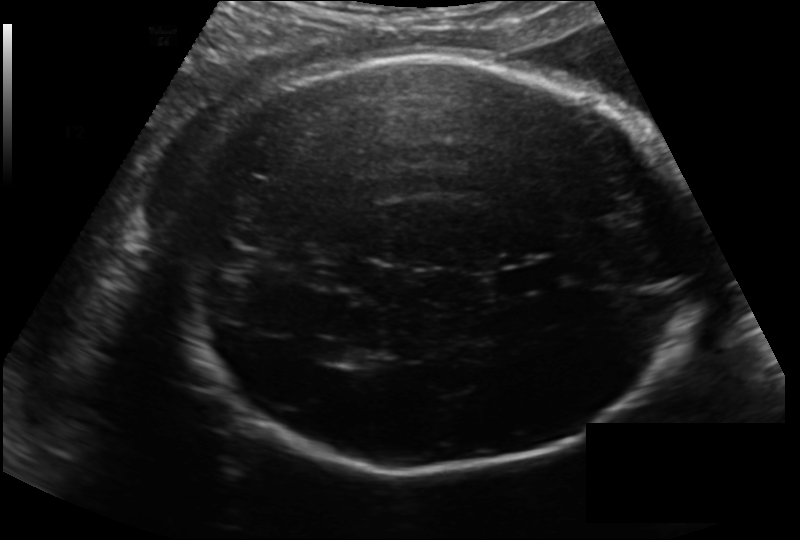
What is the fetal head circumference? Image width is 146.5 mm.

274.4 mm